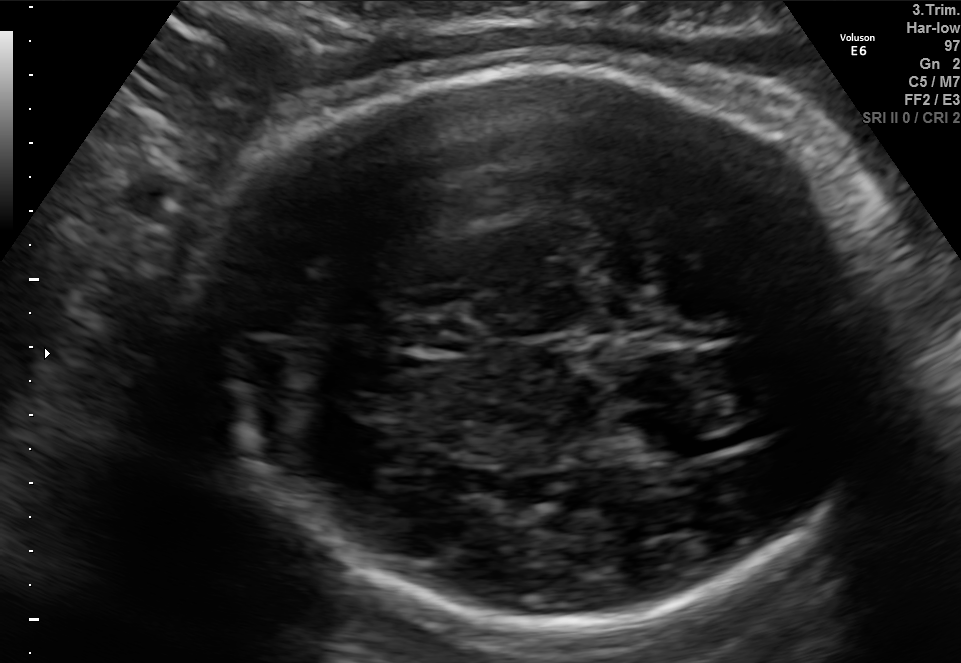
Fetal brain, trans-thalamic plane. Locate the fetal head and, if visible, the cavum septum pellucidum (CSP) and lateral ventricle (LV). Give bounding boxes as [x1,y1,x2,y2].

Head: [202,62,883,627]
CSP: [402,321,476,352]
Lateral ventricle: [647,430,728,469]